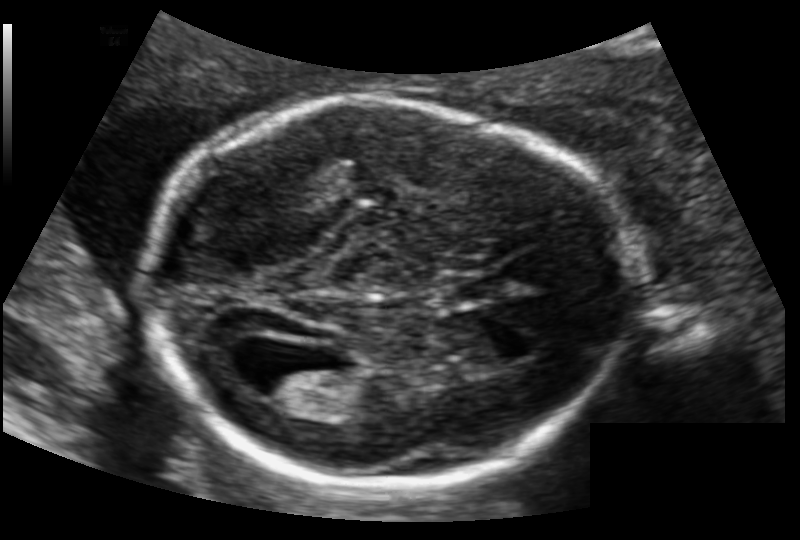
Fetal head ultrasound. Image width: 100.7 mm. Where is the lateral ventricle?

Lateral ventricle bounding box: [242,345,327,415]